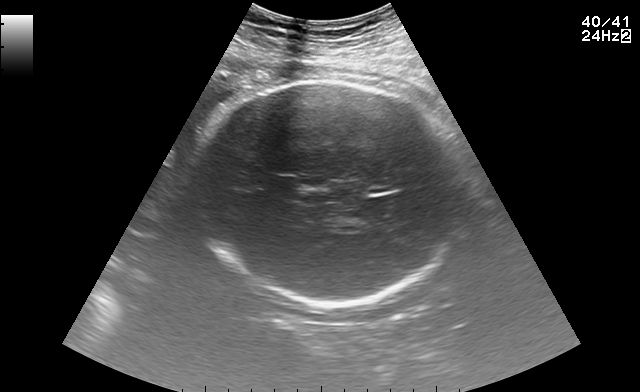
Which standard ultrasound plane is shown: fetal abdomen, fetal brain, fetal femur, fetal thorax, maternal cervix, or other? If it's fetal brain and one of the three standard brain planes (trans-thalamic, trans-cerebellum, trans-ventricular), name which.

Fetal brain (trans-thalamic plane)